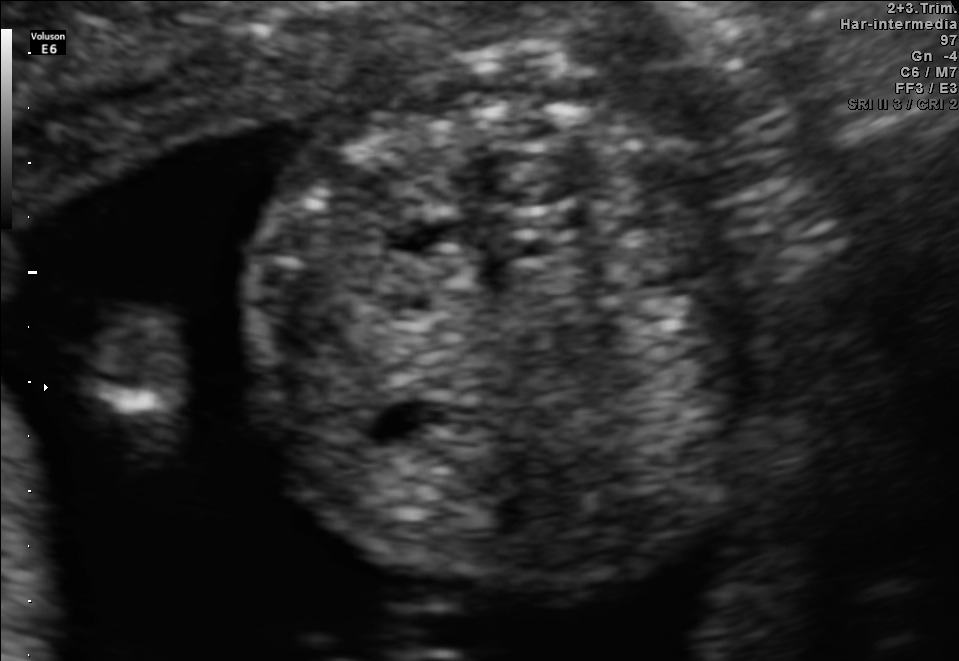
Classify this ultrasound image as one of these — fetal abdomen, fetal brain, fetal femur, fetal thorax, maternal cervix, or other. If it's fetal brain and one of the three standard brain planes (trans-thalamic, trans-cerebellum, trans-ventricular), name which.

Fetal abdomen